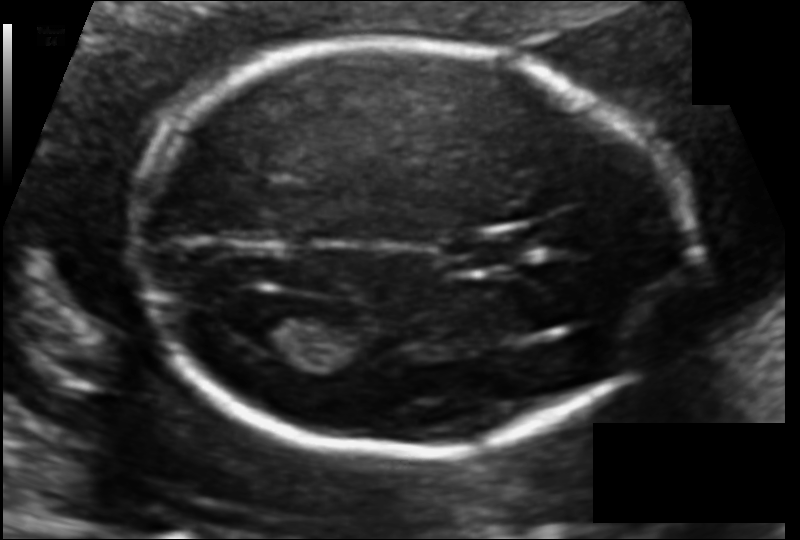
What is the fetal head circumference? Image width is 84.8 mm.

166.4 mm